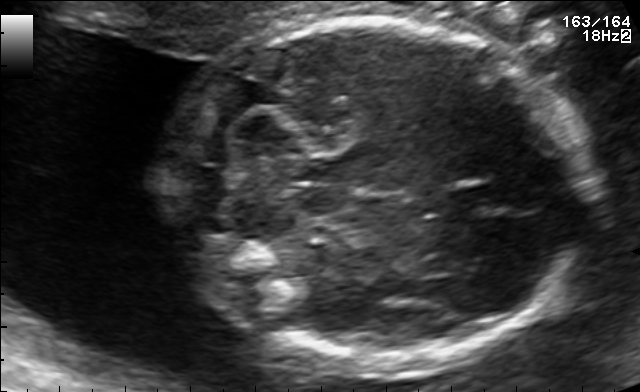
Fetal brain, trans-cerebellum plane. Locate the fetal head.

Head: [170,17,589,370]